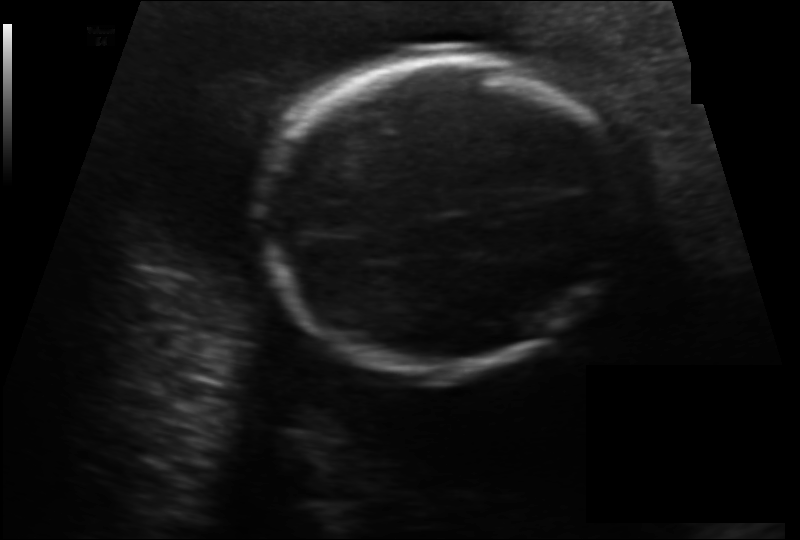
Estimate the fetal head circumference from this 2D ultrasound. Image width: 124.9 mm.

Head circumference: 171.4 mm.